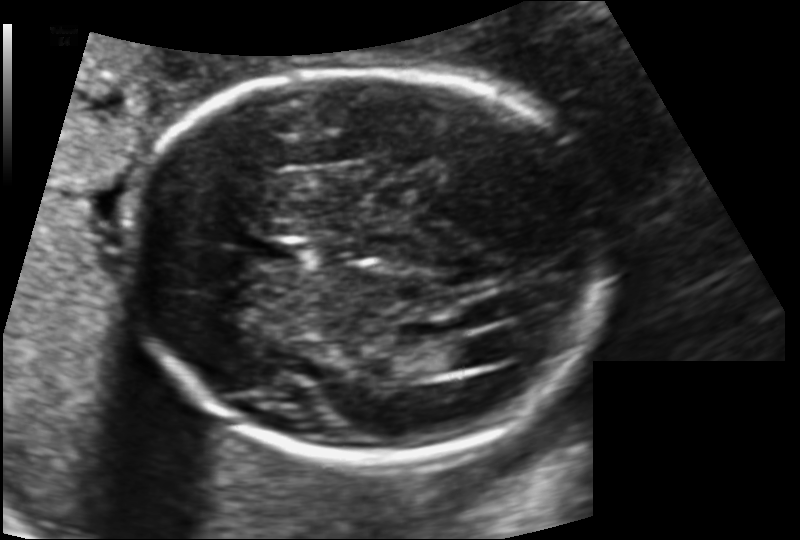
Fetal head ultrasound. Image width: 107.8 mm. Where is the lateral ventricle?

Lateral ventricle bounding box: [437,335,492,372]